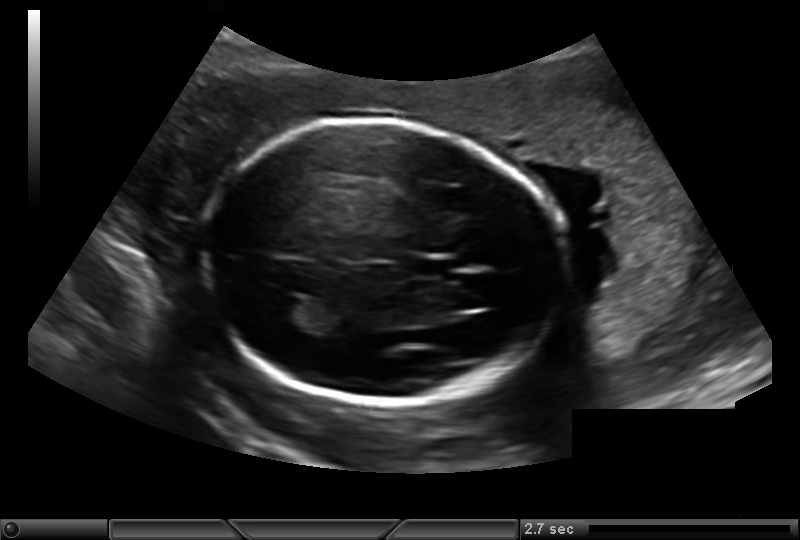
Fetal head ultrasound. Image width: 154.2 mm. Locate the fetal head and, if visible, the cavum septum pellucidum (CSP) and lateral ventricle (LV). Give bounding boxes as [x1,y1,x2,y2].

Head: [204,120,563,402]
CSP: [408,257,455,279]
Lateral ventricle: [263,290,316,331]